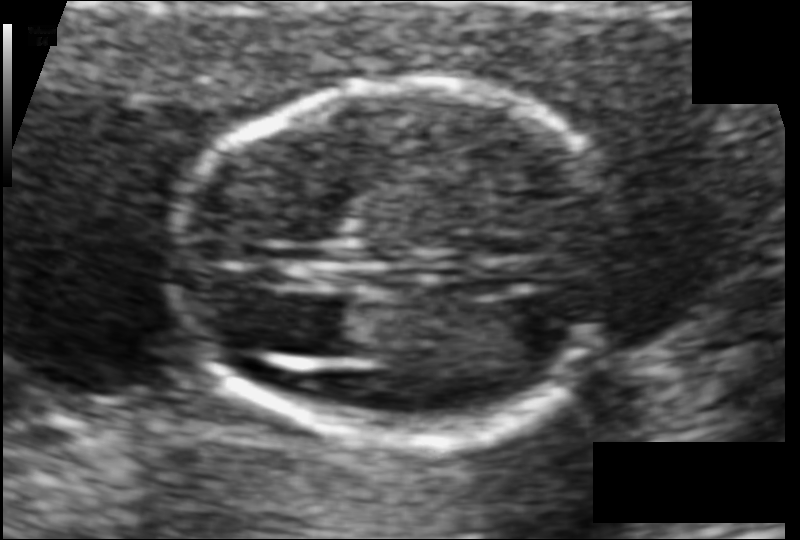
From this fetal ultrasound, estimate the head circumference (image width 61.4 mm).

Head circumference: 100.7 mm.